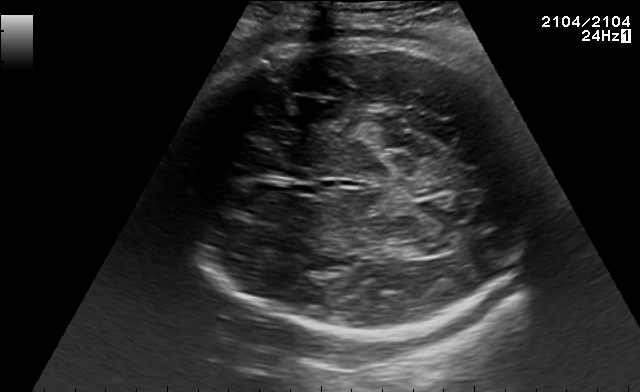
Fetal brain, trans-thalamic plane. Locate the lateral ventricle.

Lateral ventricle: [412,234,459,258]